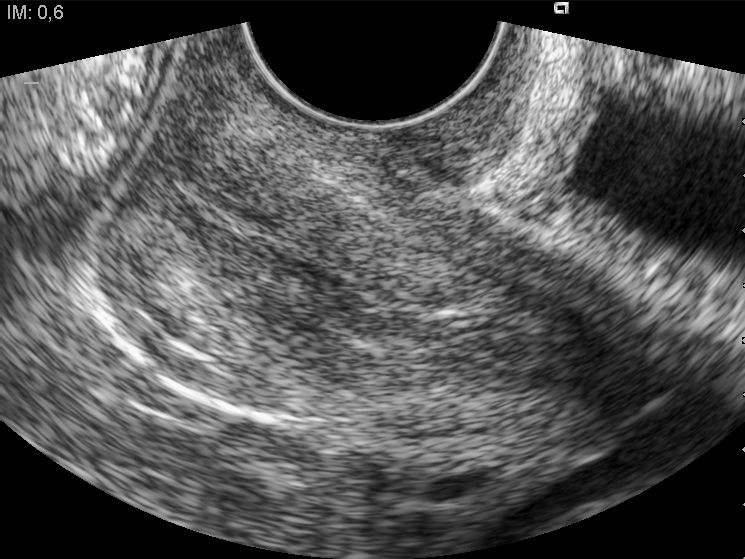
This is a 2D ultrasound frame. Does it show fetal abdomen, fetal brain, fetal femur, fetal thorax, maternal cervix, or other? If it's fetal brain and one of the three standard brain planes (trans-thalamic, trans-cerebellum, trans-ventricular), name which.

Maternal cervix